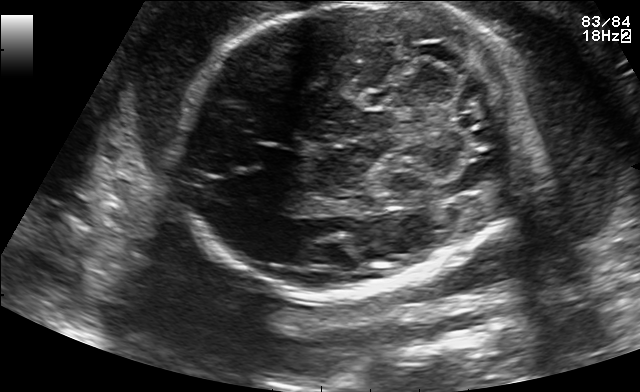
In this fetal brain, trans-cerebellum plane, give the bounding box of the fetal head.

[184,1,514,299]